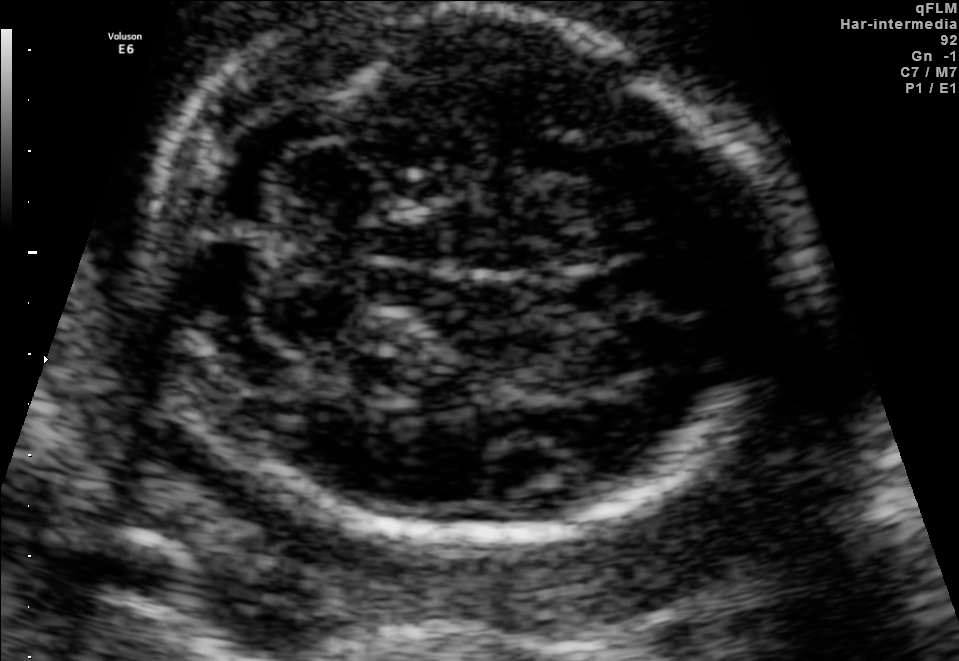
In this fetal brain, trans-cerebellum plane, give bounding boxes for the head outline, cavum septum pellucidum (CSP), and lateral ventricle (LV), where visible.

Head: [147,8,772,537]